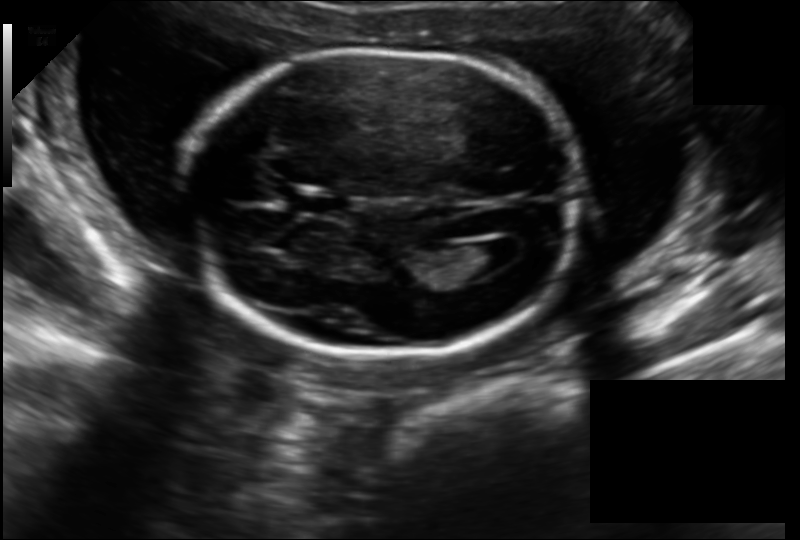
Measure the fetal head circumference shown in this ultrasound image. Image width: 125.8 mm.

Head circumference: 180.4 mm.